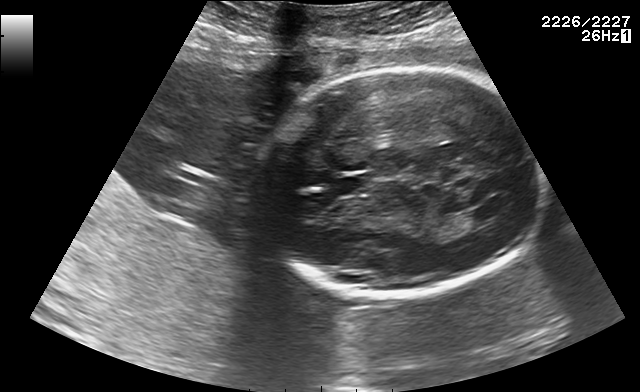
Fetal brain, trans-ventricular plane. Where is the lateral ventricle?

Lateral ventricle bounding box: [467,199,509,229]